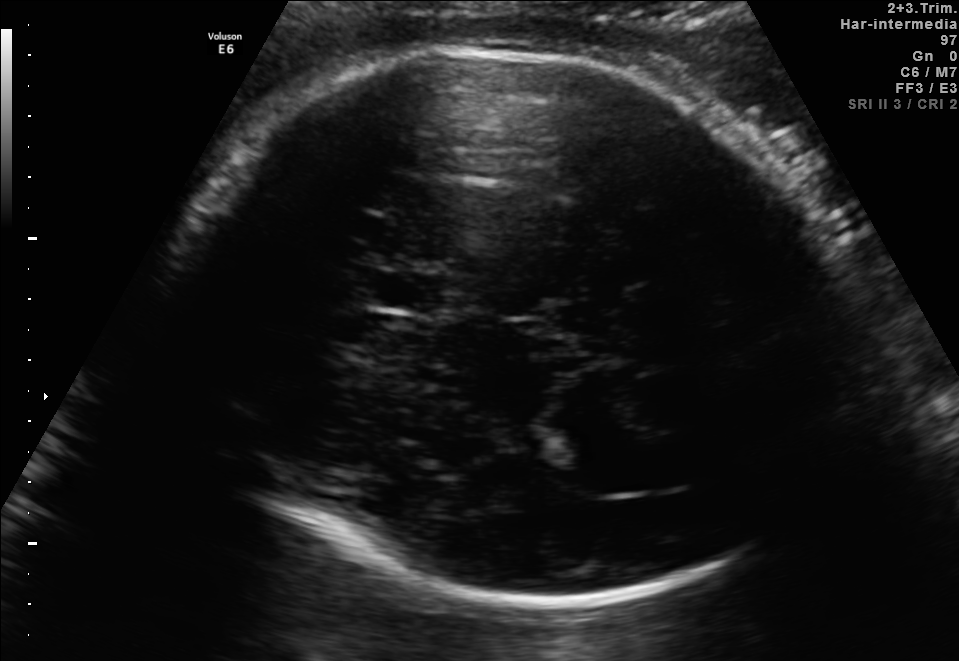
In this fetal brain, trans-thalamic plane, give the bounding box of the cavum septum pellucidum.

[368,266,441,315]